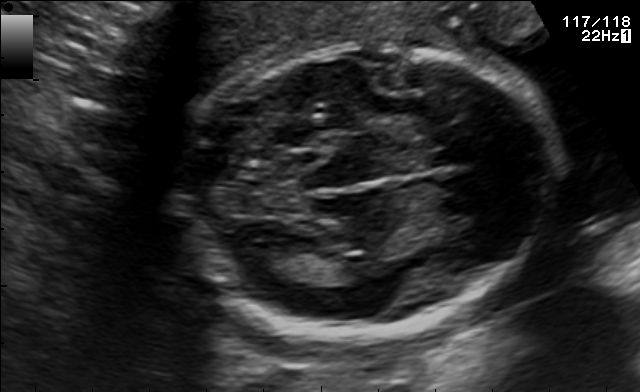
Fetal brain, trans-thalamic plane. Where is the lateral ventricle?

Lateral ventricle bounding box: [237,234,313,282]